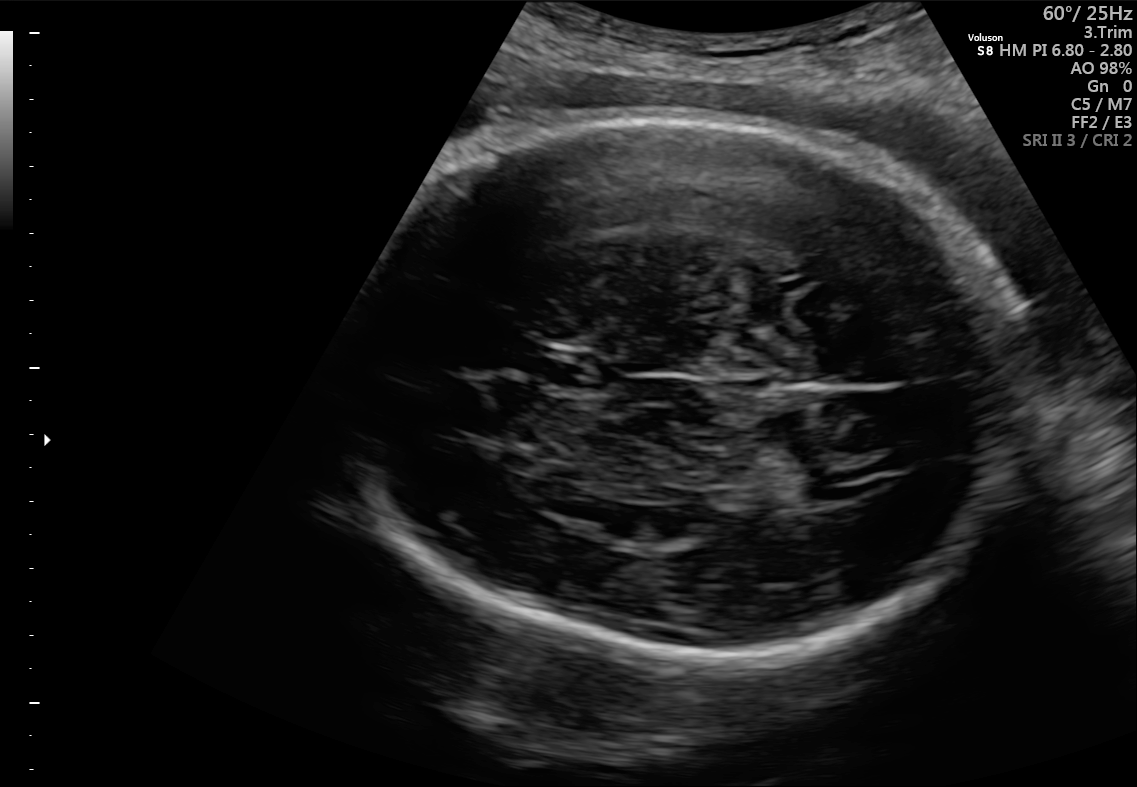
Which standard ultrasound plane is shown: fetal abdomen, fetal brain, fetal femur, fetal thorax, maternal cervix, or other? If it's fetal brain and one of the three standard brain planes (trans-thalamic, trans-cerebellum, trans-ventricular), name which.

Fetal brain (trans-thalamic plane)